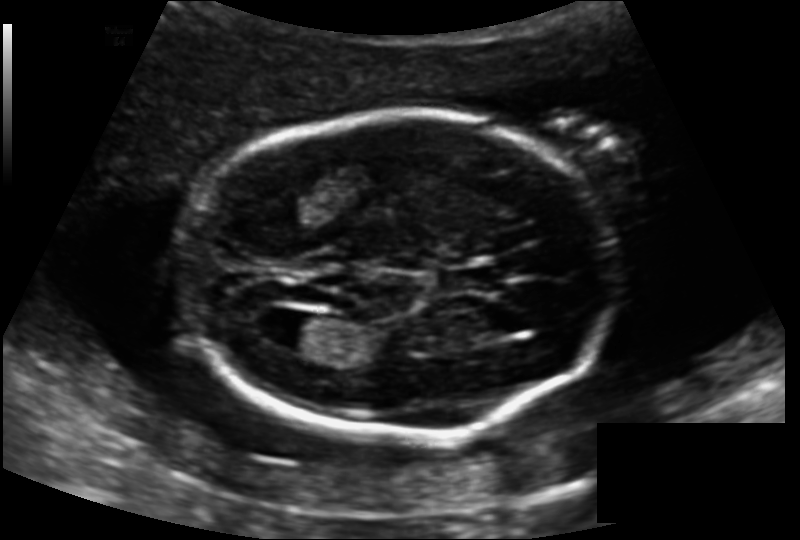
Fetal head ultrasound. Image width: 111.5 mm. Locate the lateral ventricle.

Lateral ventricle: [267,311,331,355]